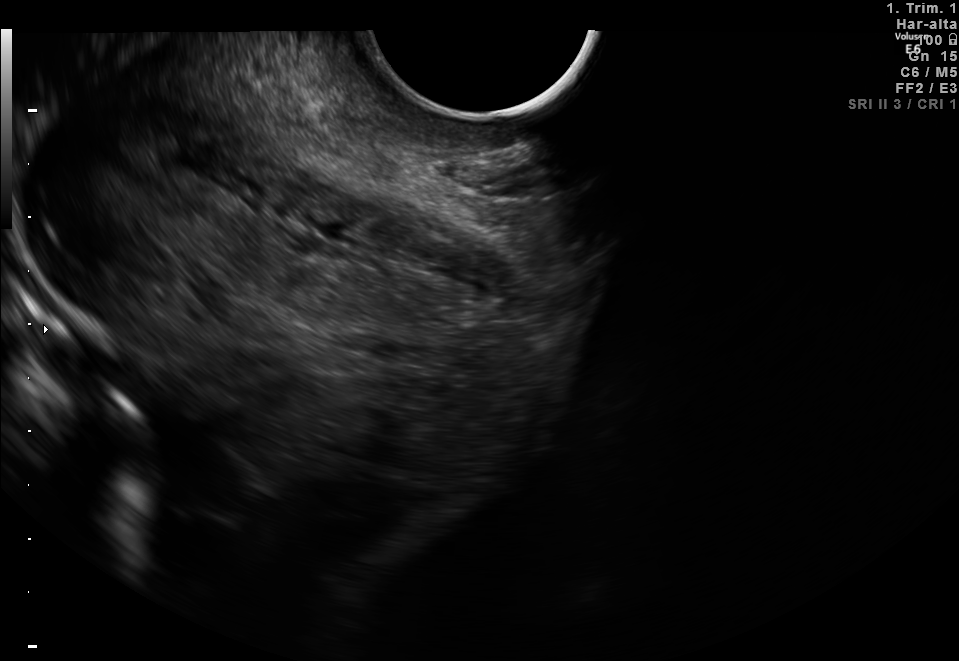
This is a 2D ultrasound frame. Does it show fetal abdomen, fetal brain, fetal femur, fetal thorax, maternal cervix, or other? If it's fetal brain and one of the three standard brain planes (trans-thalamic, trans-cerebellum, trans-ventricular), name which.

Maternal cervix